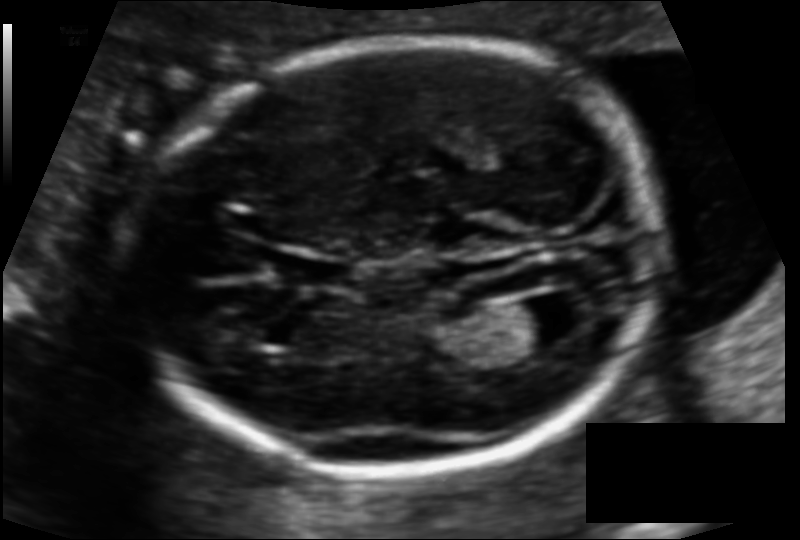
Fetal head ultrasound. Image width: 88.1 mm. Where is the cavum septum pellucidum?

CSP bounding box: [284,253,353,292]